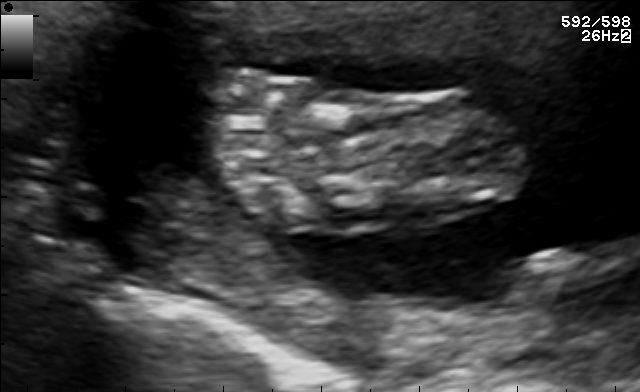
Identify the standard plane in this ultrasound image: fetal abdomen, fetal brain, fetal femur, fetal thorax, maternal cervix, or other. If it's fetal brain and one of the three standard brain planes (trans-thalamic, trans-cerebellum, trans-ventricular), name which.

Other